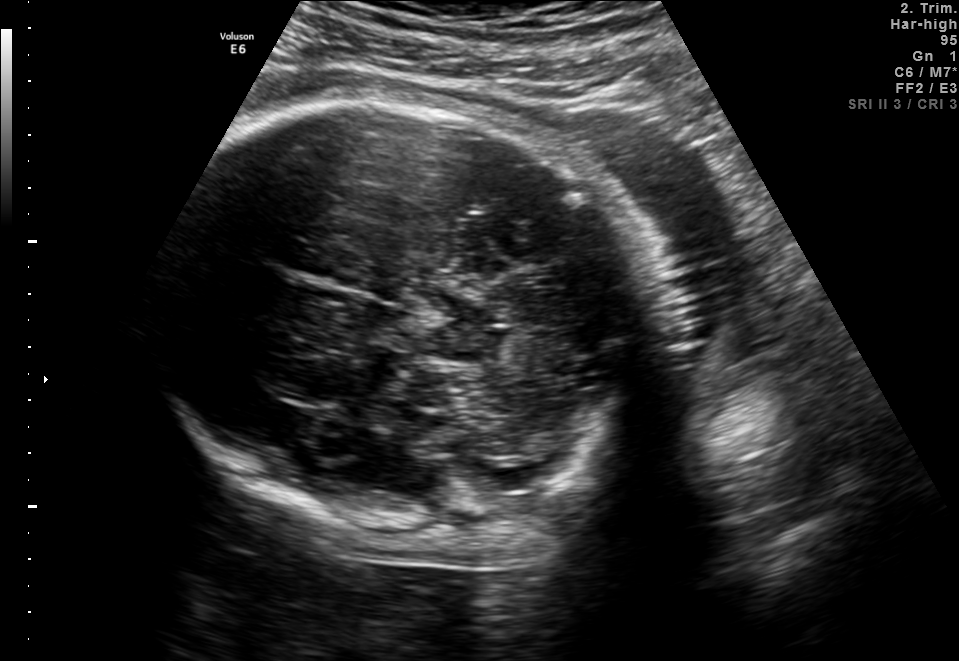
Fetal brain, trans-thalamic plane. Where is the fetal head?

Head bounding box: [159,102,668,535]